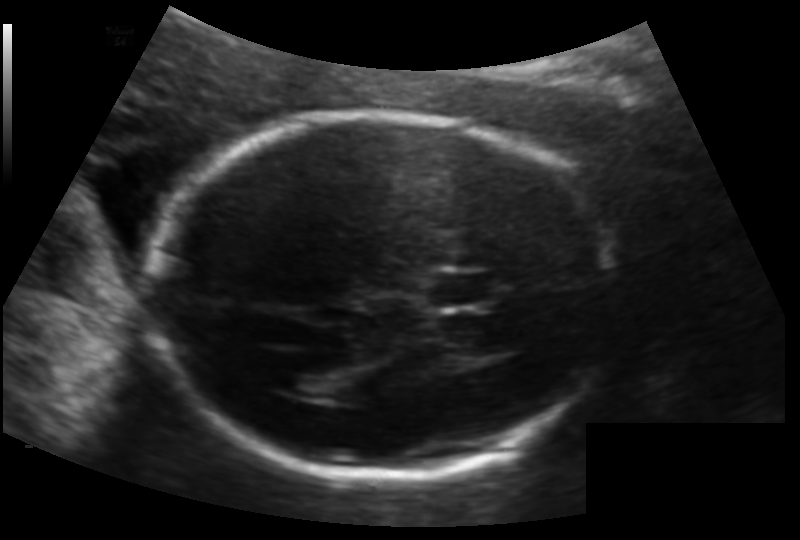
In this fetal head ultrasound, give the bounding box of the lateral ventricle. Image width: 106.4 mm.

[276,369,330,398]